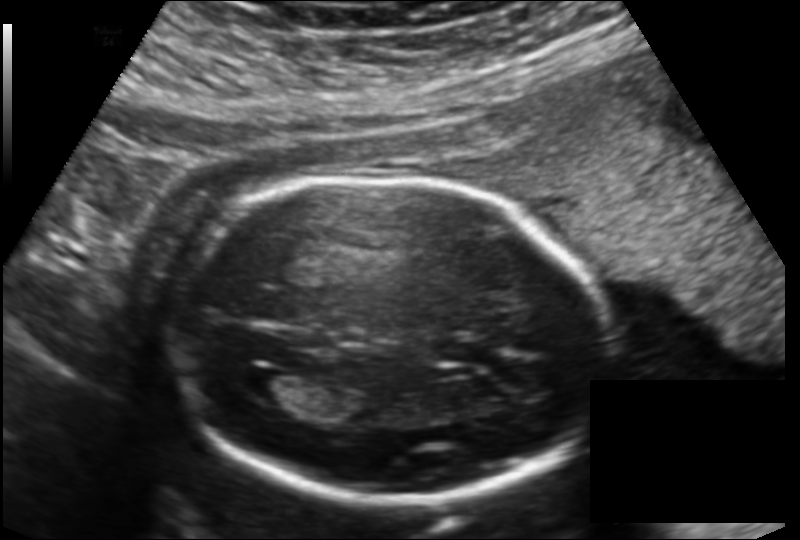
What is the fetal head circumference? Image width is 120.4 mm.

183.0 mm